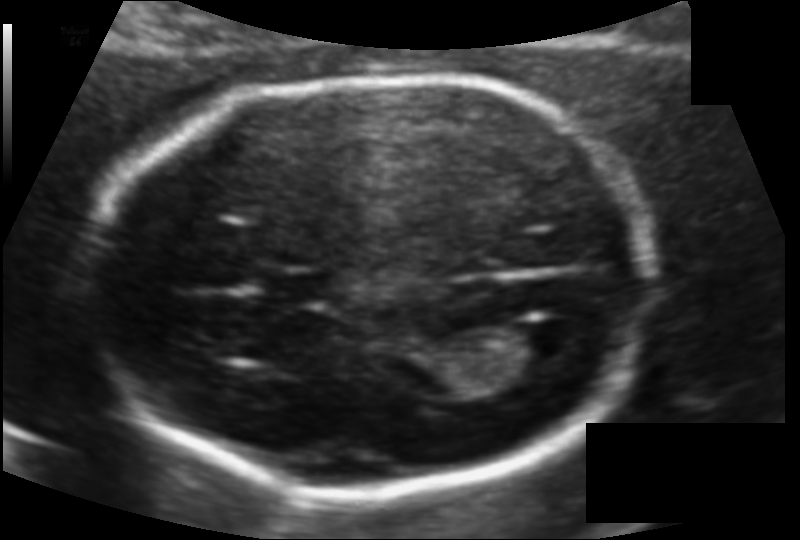
Estimate the fetal head circumference from this 2D ultrasound. Image width: 85.2 mm.

Head circumference: 166.7 mm.